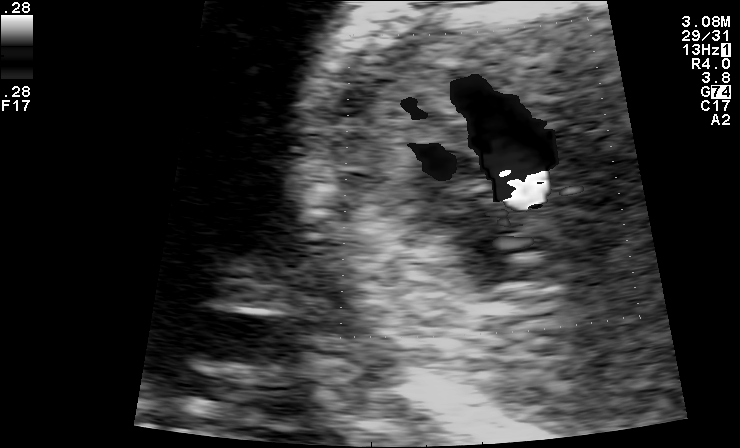
This is a 2D ultrasound frame. Does it show fetal abdomen, fetal brain, fetal femur, fetal thorax, maternal cervix, or other? If it's fetal brain and one of the three standard brain planes (trans-thalamic, trans-cerebellum, trans-ventricular), name which.

Other